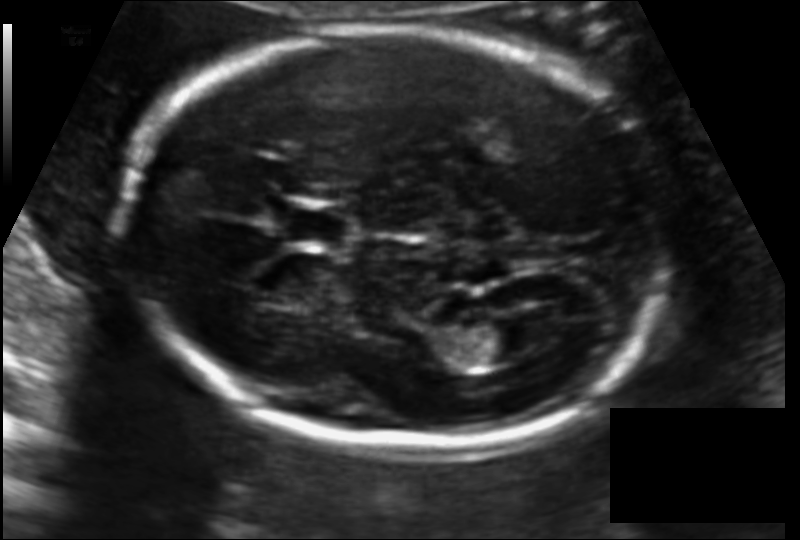
Fetal head ultrasound. Image width: 95.2 mm. Give [x1,y1,x2,y2] bounding boxes for each visible structure among: fetal head, CSP, LV.

Head: [123,28,673,447]
CSP: [275,200,355,252]
Lateral ventricle: [456,311,541,371]